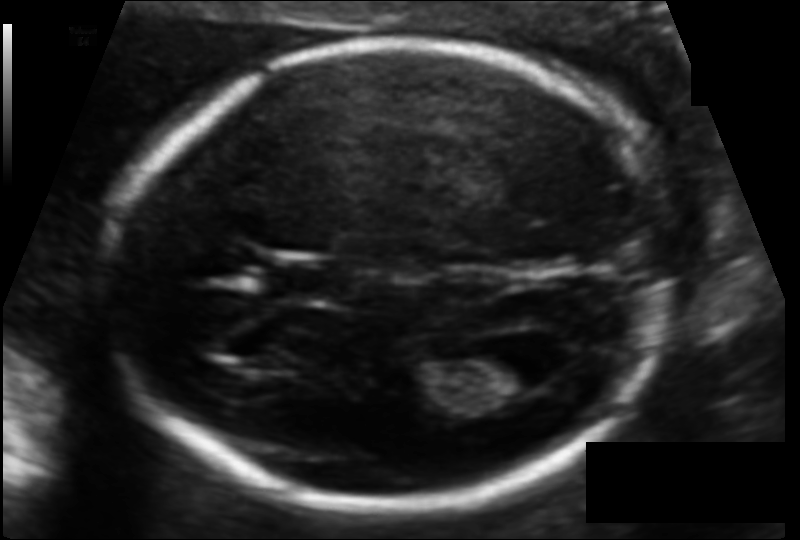
Fetal head ultrasound. Image width: 82.6 mm. Locate the fetal head.

Head: [101,40,667,507]